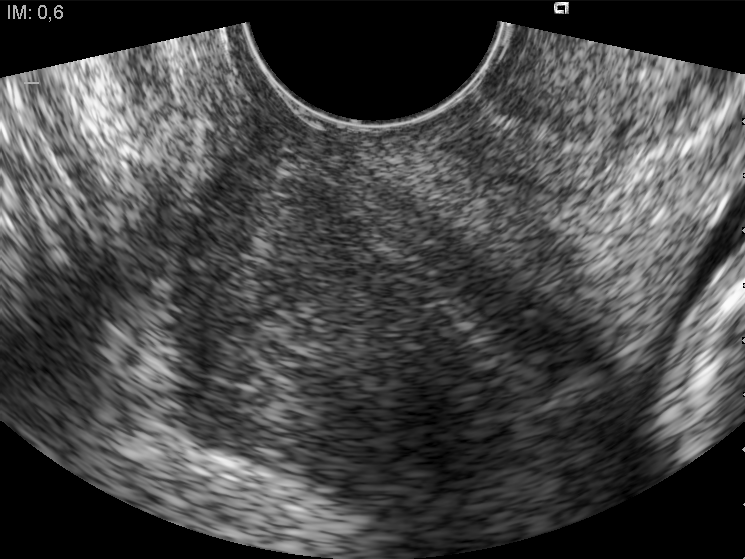
Which standard ultrasound plane is shown: fetal abdomen, fetal brain, fetal femur, fetal thorax, maternal cervix, or other? If it's fetal brain and one of the three standard brain planes (trans-thalamic, trans-cerebellum, trans-ventricular), name which.

Maternal cervix